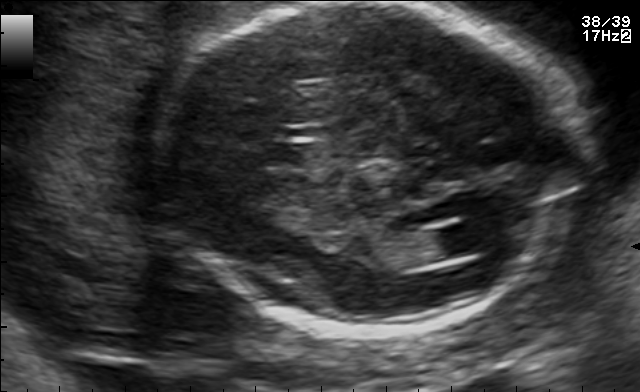
Classify this ultrasound image as one of these — fetal abdomen, fetal brain, fetal femur, fetal thorax, maternal cervix, or other. If it's fetal brain and one of the three standard brain planes (trans-thalamic, trans-cerebellum, trans-ventricular), name which.

Fetal brain (trans-ventricular plane)